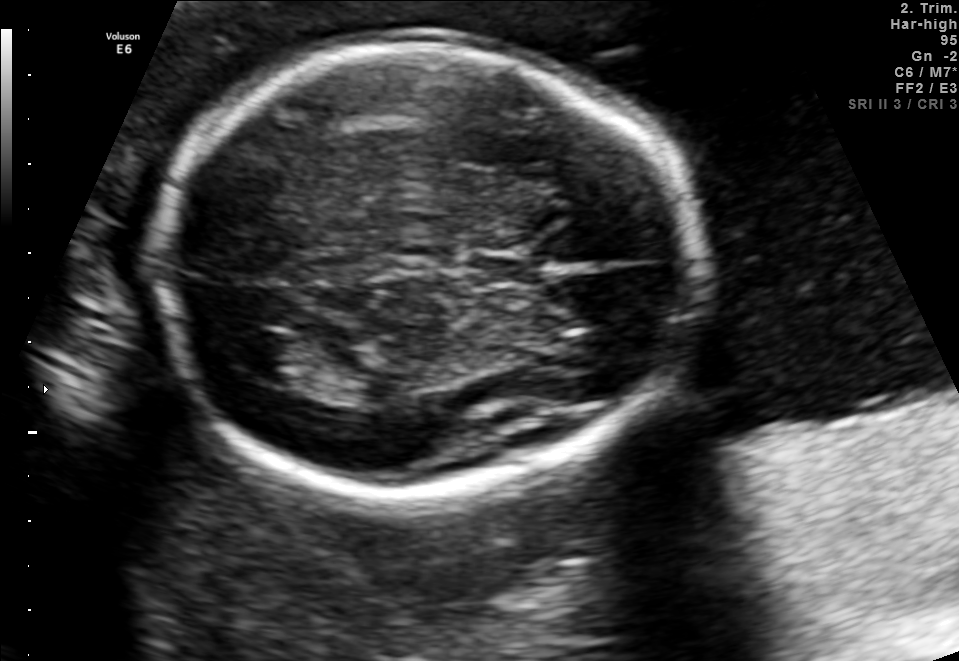
Fetal brain, trans-thalamic plane. Where is the lateral ventricle?

Lateral ventricle bounding box: [217,320,303,386]